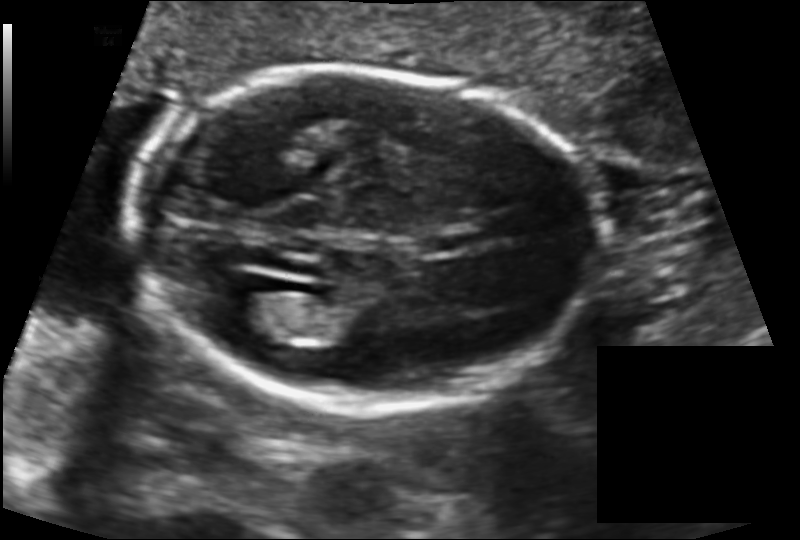
Measure the fetal head circumference shown in this ultrasound image. Image width: 105.0 mm.

Head circumference: 174.8 mm.